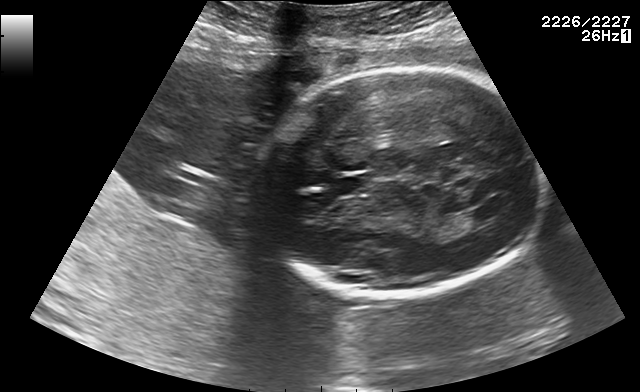
Fetal brain, trans-ventricular plane. Locate the cavum septum pellucidum (CSP) and lateral ventricle (LV), if visible. Give bounding boxes as [x1,y1,x2,y2].

CSP: [323,173,374,197]
Lateral ventricle: [467,199,509,229]